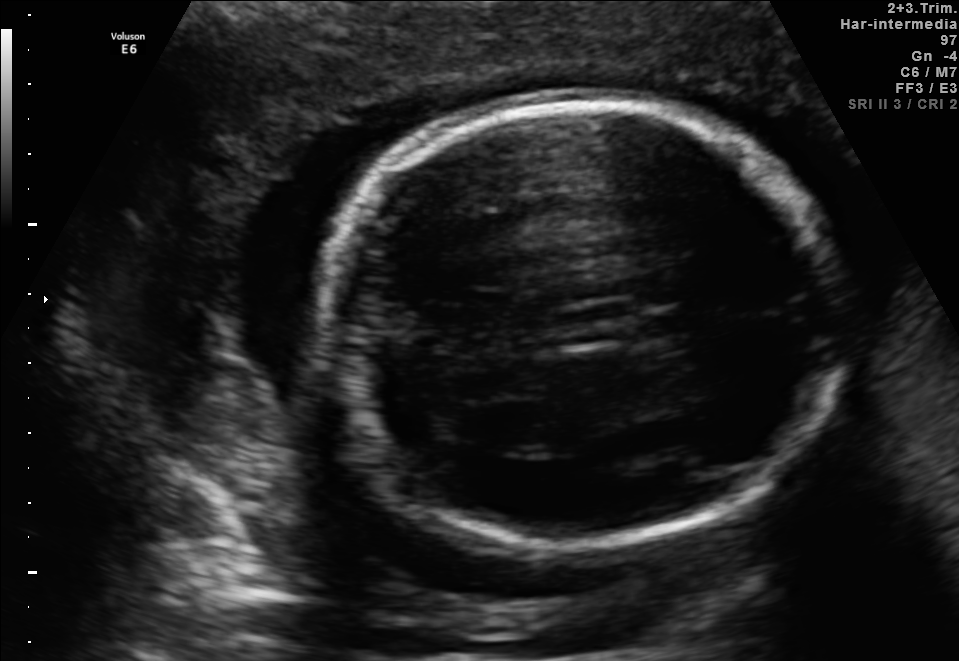
Fetal brain, trans-thalamic plane. Locate the fetal head and, if visible, the cavum septum pellucidum (CSP) and lateral ventricle (LV). Give bounding boxes as [x1,y1,x2,y2].

Head: [319,94,840,545]